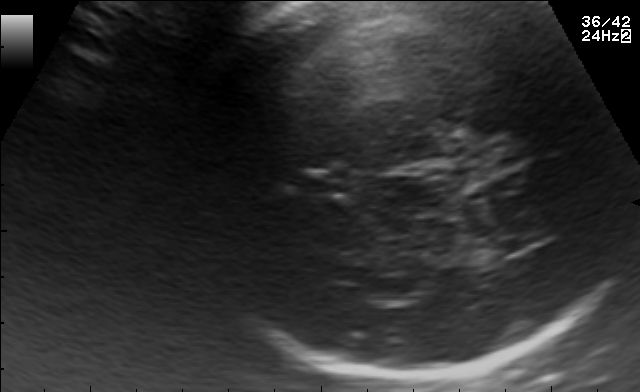
In this fetal brain, trans-thalamic plane, give bounding boxes for the head outline, cavum septum pellucidum (CSP), and lateral ventricle (LV), where visible.

Head: [182,2,627,378]
CSP: [296,172,349,194]